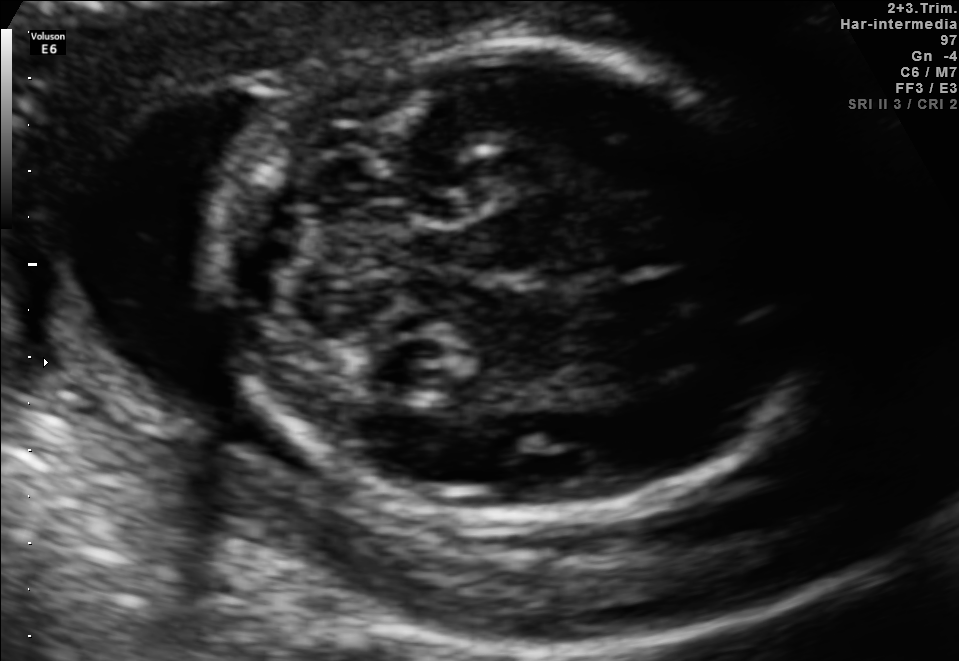
Fetal brain, trans-cerebellum plane. Where is the fetal head?

Head bounding box: [212,42,831,515]